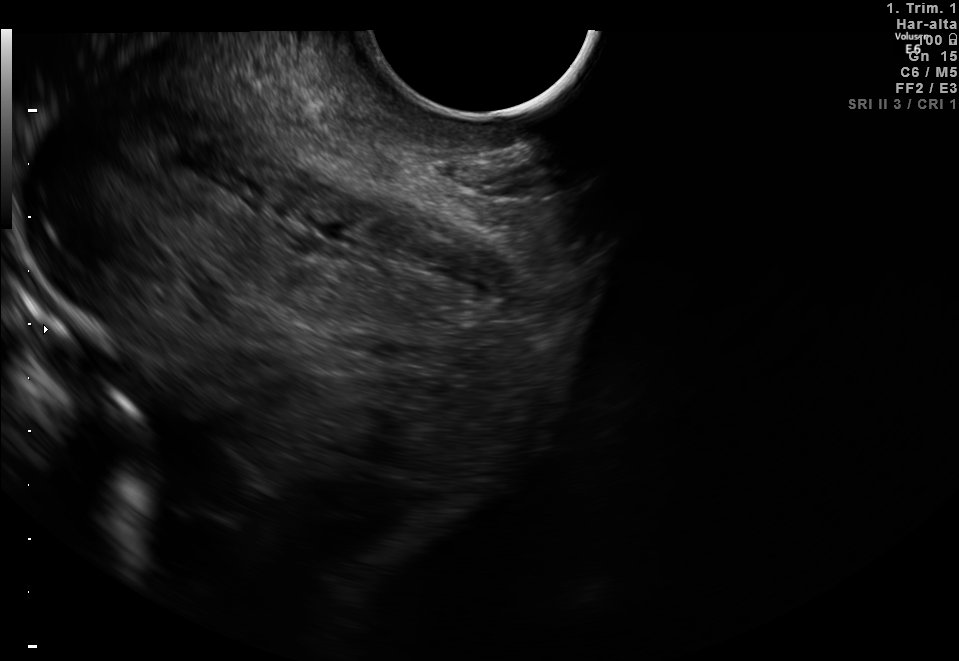
Classify this ultrasound image as one of these — fetal abdomen, fetal brain, fetal femur, fetal thorax, maternal cervix, or other. If it's fetal brain and one of the three standard brain planes (trans-thalamic, trans-cerebellum, trans-ventricular), name which.

Maternal cervix